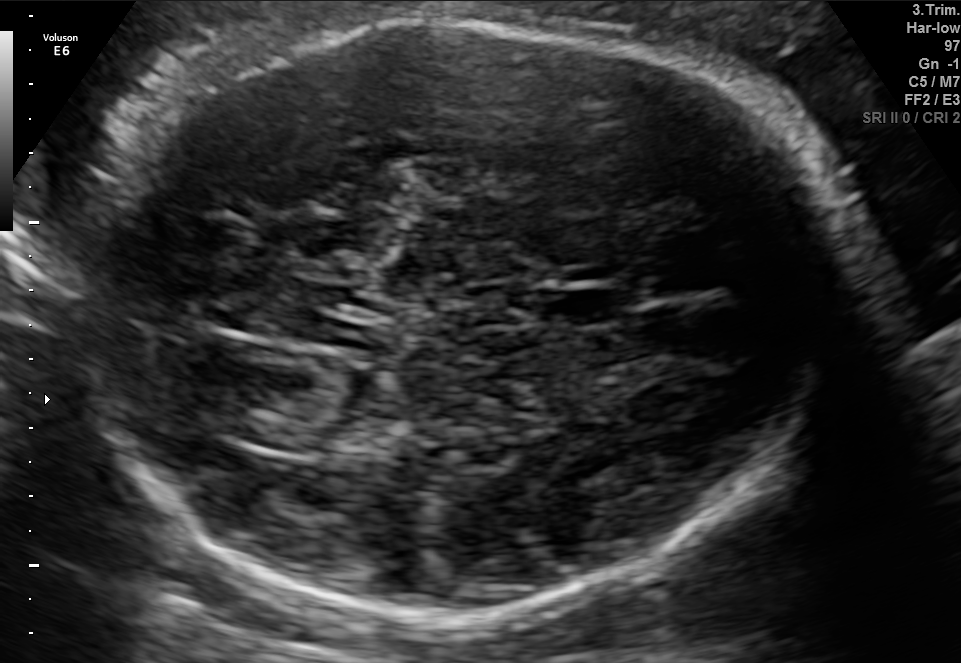
Fetal brain, trans-thalamic plane. Where is the cavum septum pellucidum?

CSP bounding box: [537,287,624,326]